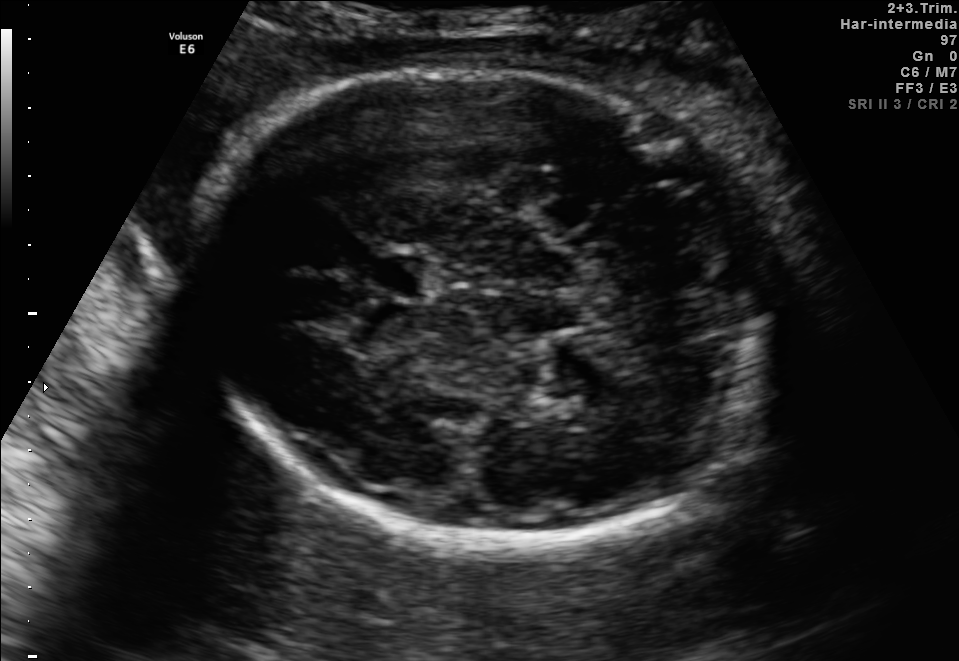
Fetal brain, trans-thalamic plane. Give [x1,y1,x2,y2] bounding boxes for each visible structure among: fetal head, CSP, LV.

Head: [185,67,770,552]
CSP: [366,253,431,298]